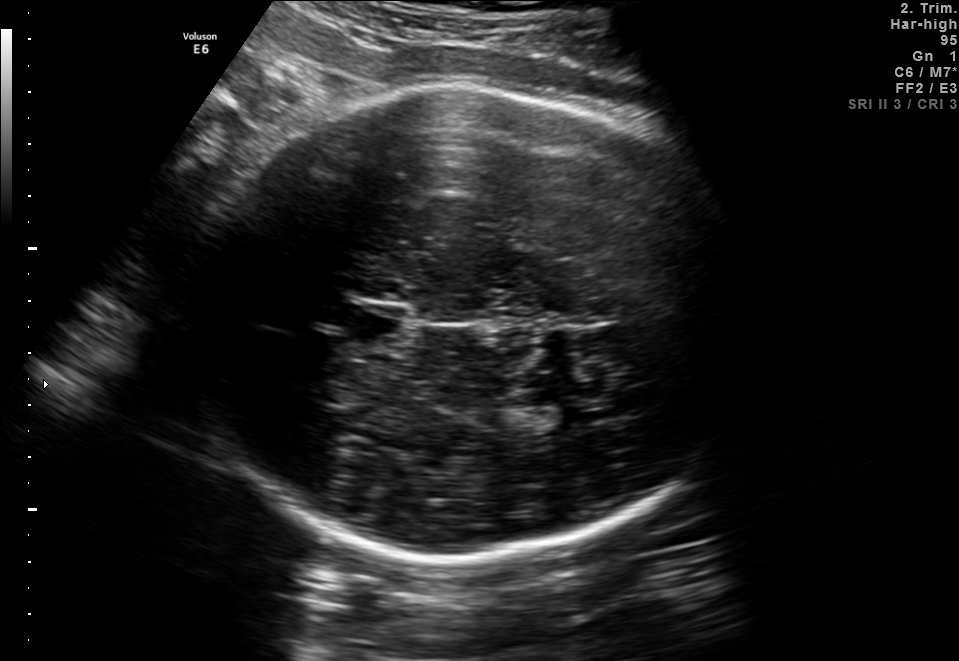
In this fetal brain, trans-thalamic plane, give the bounding box of the fetal head.

[196,85,747,560]